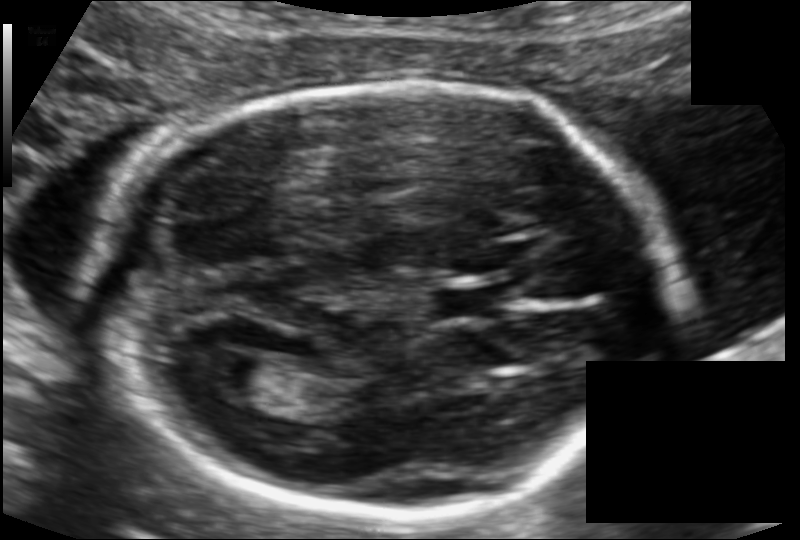
Estimate the fetal head circumference from this 2D ultrasound. Image width: 87.3 mm.

Head circumference: 180.7 mm.